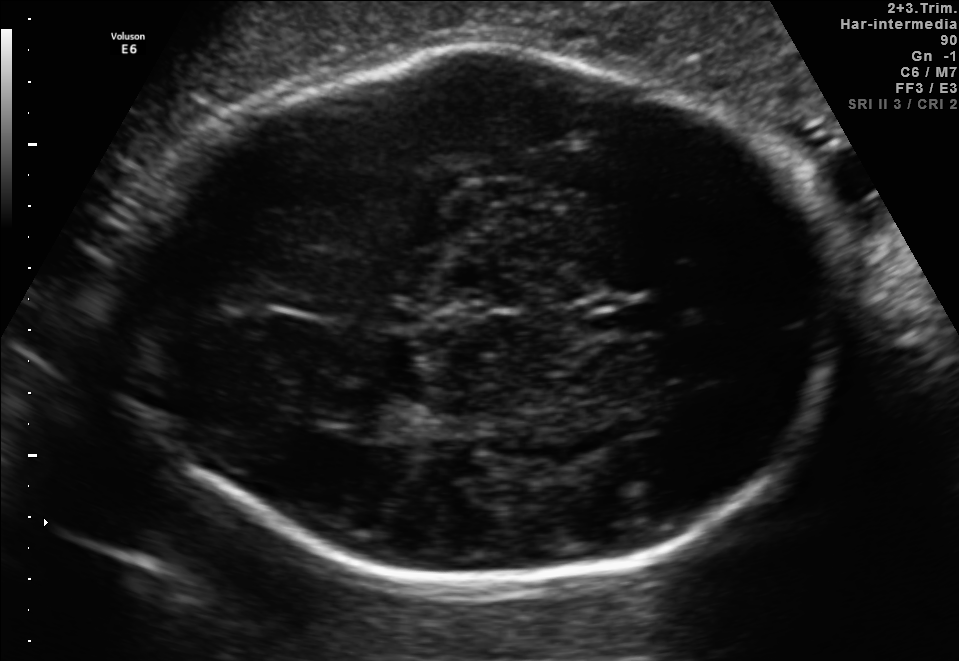
In this fetal brain, trans-thalamic plane, give bounding boxes for the head outline, cavum septum pellucidum (CSP), and lateral ventricle (LV), where visible.

Head: [102,50,841,579]
CSP: [578,296,659,340]